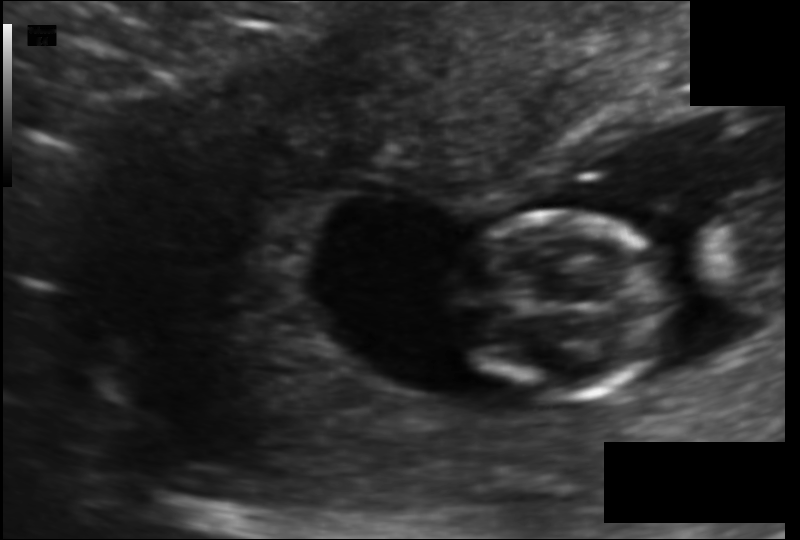
Estimate the fetal head circumference from this 2D ultrasound.

Head circumference: 70.0 mm (image width 82.9 mm).